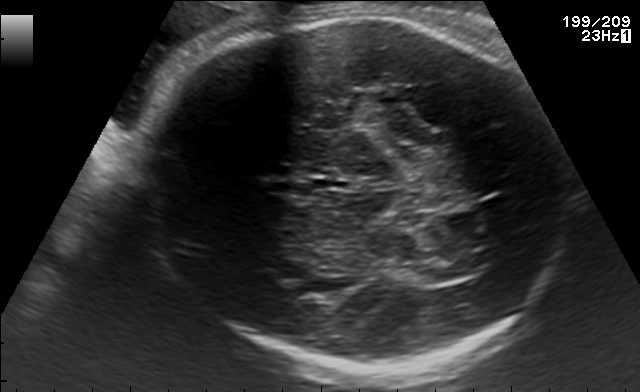
Fetal brain, trans-thalamic plane. Where is the lateral ventricle?

Lateral ventricle bounding box: [416,257,473,288]